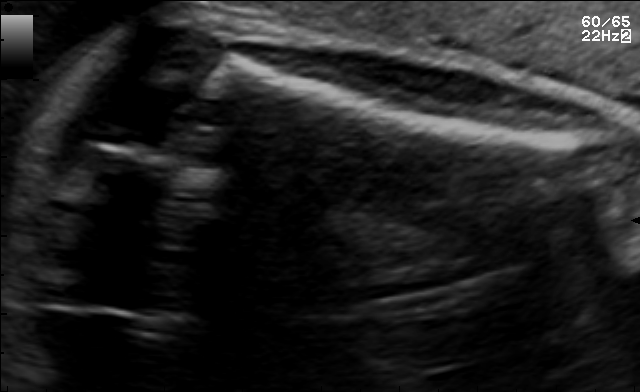
Classify this ultrasound image as one of these — fetal abdomen, fetal brain, fetal femur, fetal thorax, maternal cervix, or other. If it's fetal brain and one of the three standard brain planes (trans-thalamic, trans-cerebellum, trans-ventricular), name which.

Fetal femur